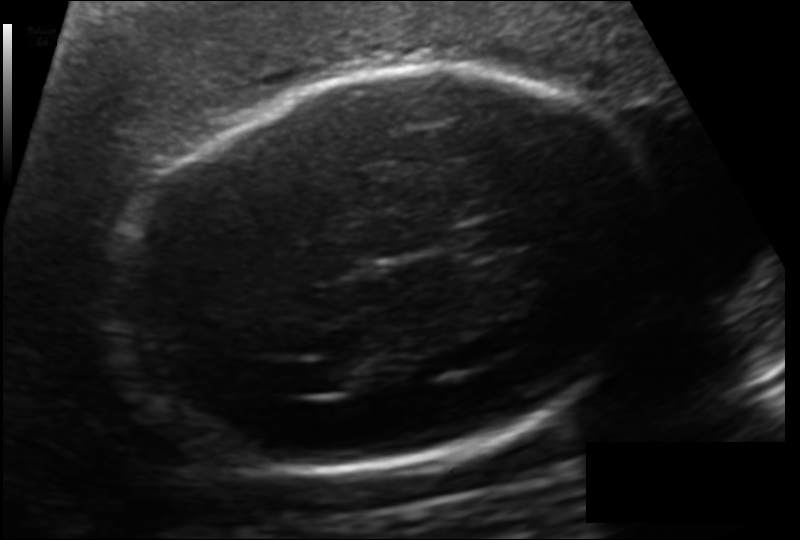
From this fetal ultrasound, estimate the head circumference (image width 120.9 mm).

Head circumference: 231.3 mm.